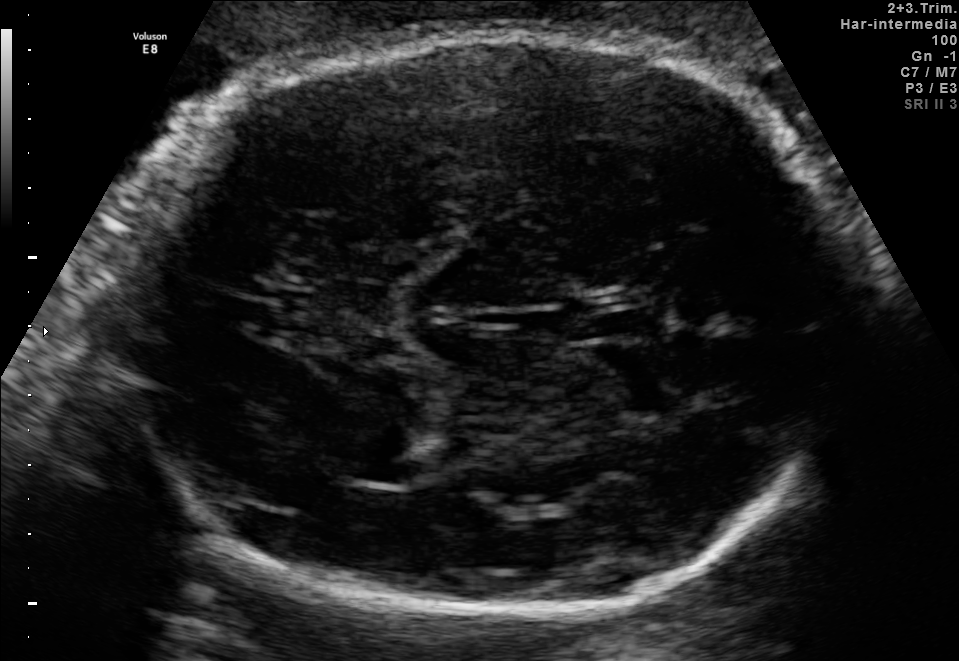
Fetal brain, trans-thalamic plane. Locate the lateral ventricle.

Lateral ventricle: [346,451,419,489]